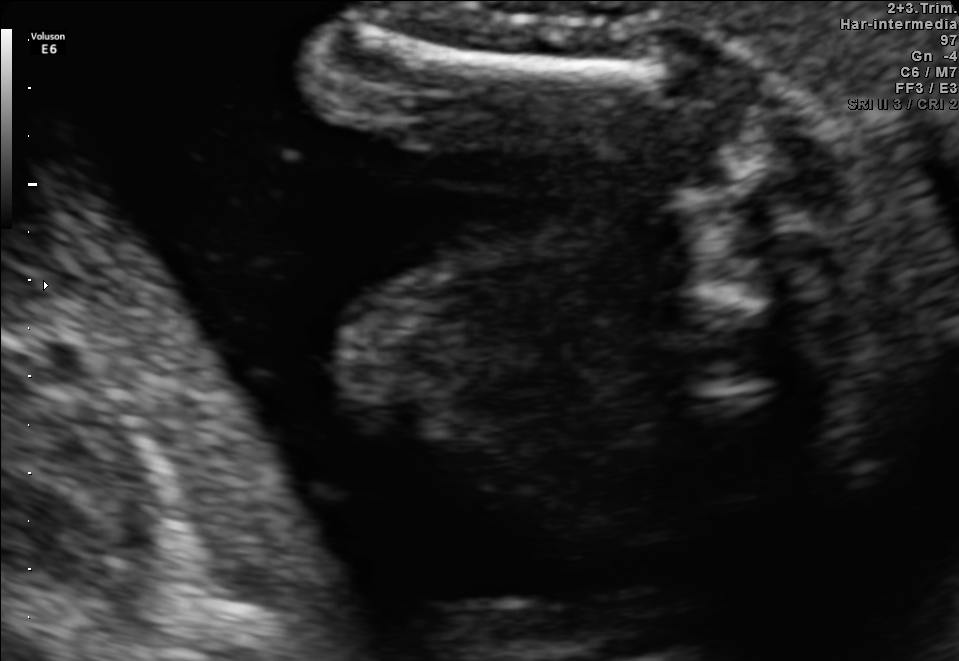
Classify this ultrasound image as one of these — fetal abdomen, fetal brain, fetal femur, fetal thorax, maternal cervix, or other. If it's fetal brain and one of the three standard brain planes (trans-thalamic, trans-cerebellum, trans-ventricular), name which.

Other